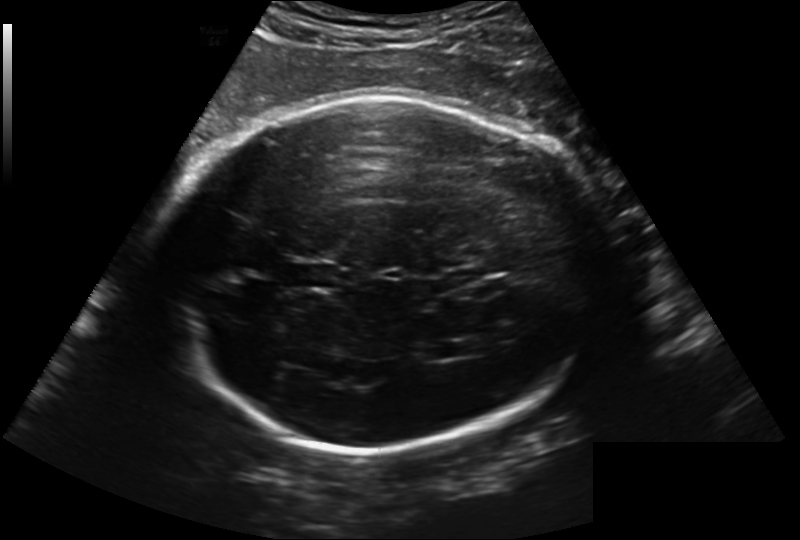
Fetal head ultrasound. Image width: 192.7 mm. Give [x1,y1,x2,y2] bounding boxes for each visible structure among: fetal head, CSP, LV.

Head: [166,96,614,450]
CSP: [287,261,338,291]
Lateral ventricle: [422,339,463,363]